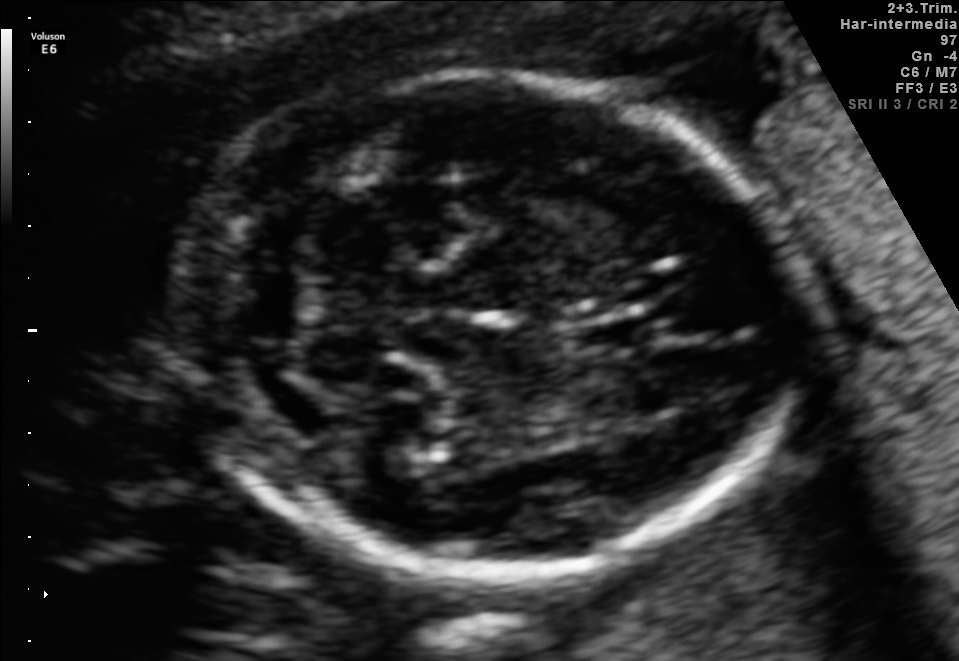
Fetal brain, trans-cerebellum plane. Give [x1,y1,x2,y2] bounding boxes for each visible structure among: fetal head, CSP, LV.

Head: [177,73,788,574]
CSP: [565,305,656,365]